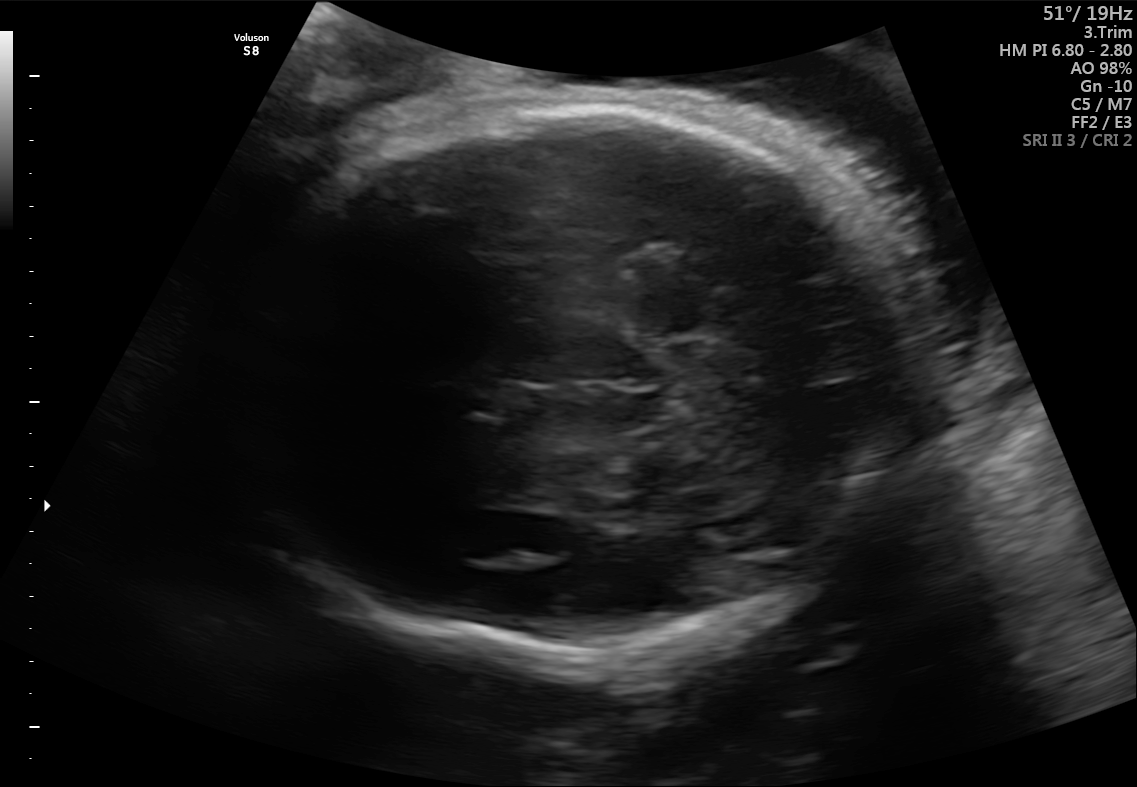
Fetal brain, trans-thalamic plane. Locate the fetal head and, if visible, the cavum septum pellucidum (CSP) and lateral ventricle (LV). Give bounding boxes as [x1,y1,x2,y2].

Head: [210,98,934,656]